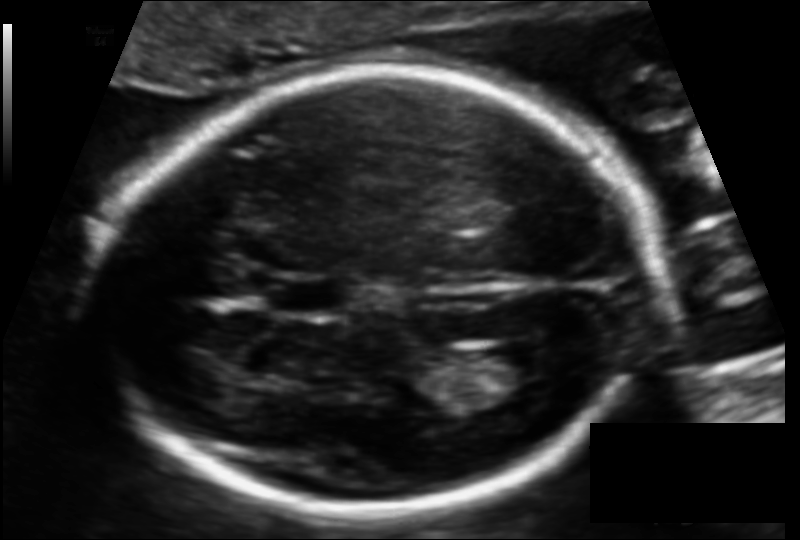
Fetal head ultrasound. Image width: 89.8 mm. Locate the fetal head.

Head: [94,69,652,511]